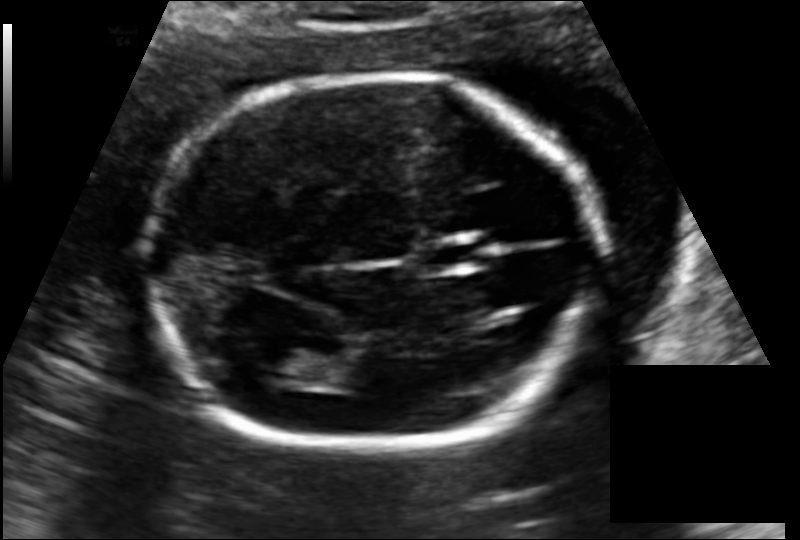
Fetal head ultrasound. Image width: 101.6 mm. Where is the cavum septum pellucidum?

CSP bounding box: [417,238,482,272]